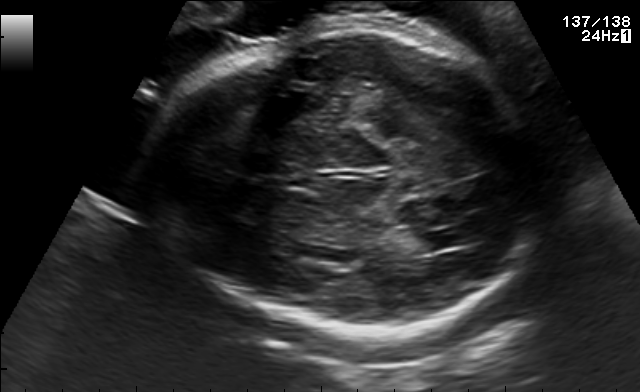
In this fetal brain, trans-thalamic plane, give the bounding box of the lateral ventricle.

[410,224,469,256]